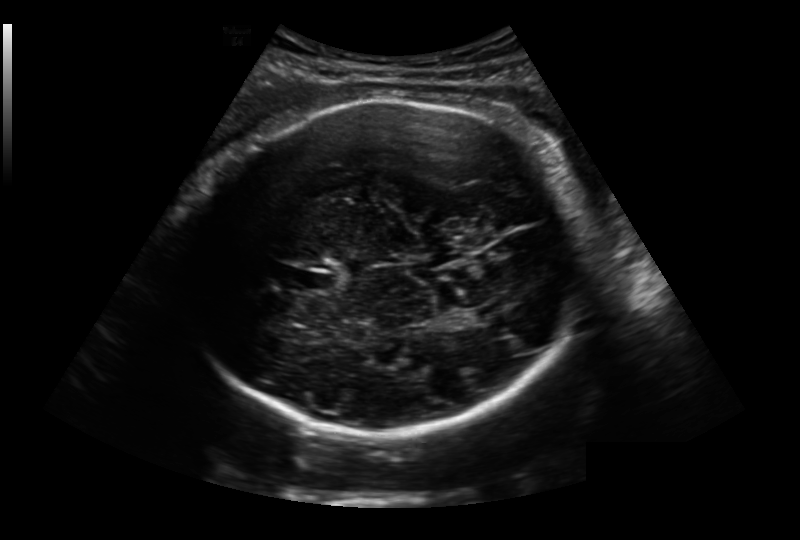
In this fetal head ultrasound, give the bounding box of the fetal head. Image width: 188.7 mm.

[180,97,593,435]